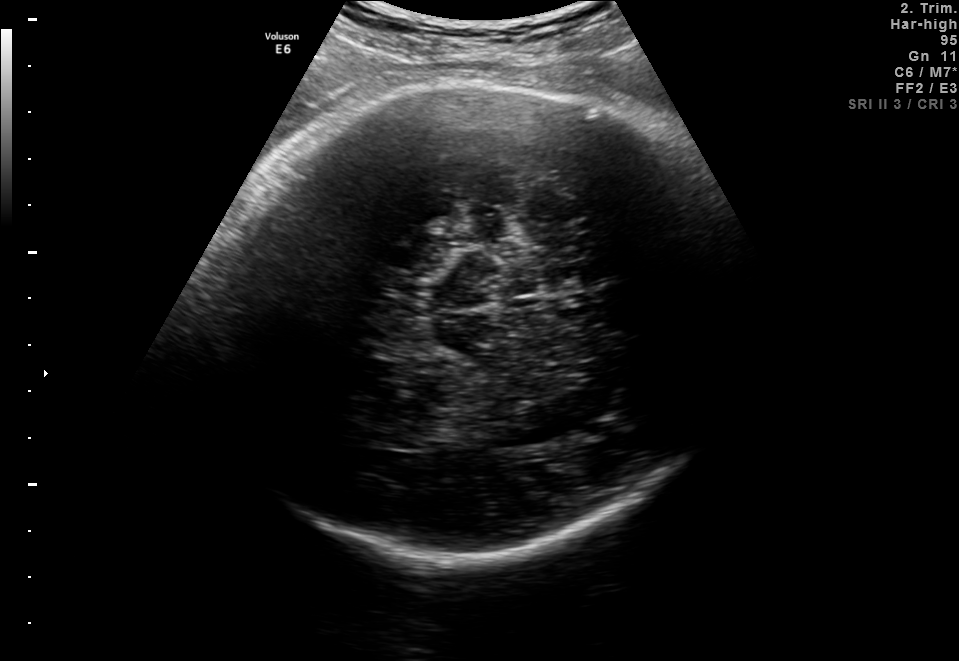
Classify this ultrasound image as one of these — fetal abdomen, fetal brain, fetal femur, fetal thorax, maternal cervix, or other. If it's fetal brain and one of the three standard brain planes (trans-thalamic, trans-cerebellum, trans-ventricular), name which.

Fetal brain (trans-thalamic plane)